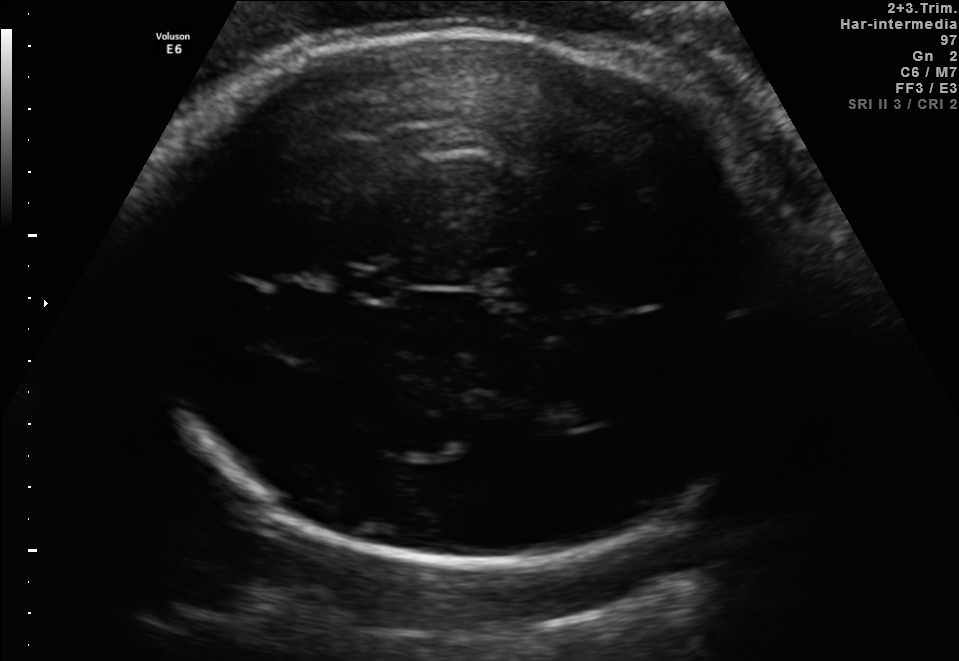
Fetal brain, trans-thalamic plane. Where is the cavum septum pellucidum?

CSP bounding box: [351,270,396,300]